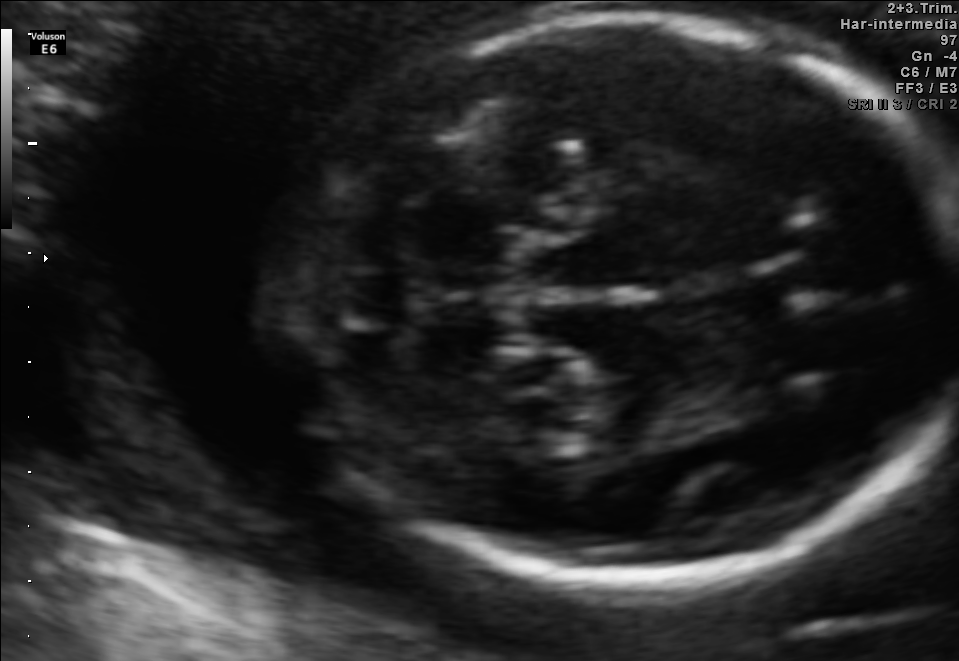
Fetal brain, trans-cerebellum plane. Give [x1,y1,x2,y2] bounding boxes for each visible structure among: fetal head, CSP, LV.

Head: [284,14,957,581]